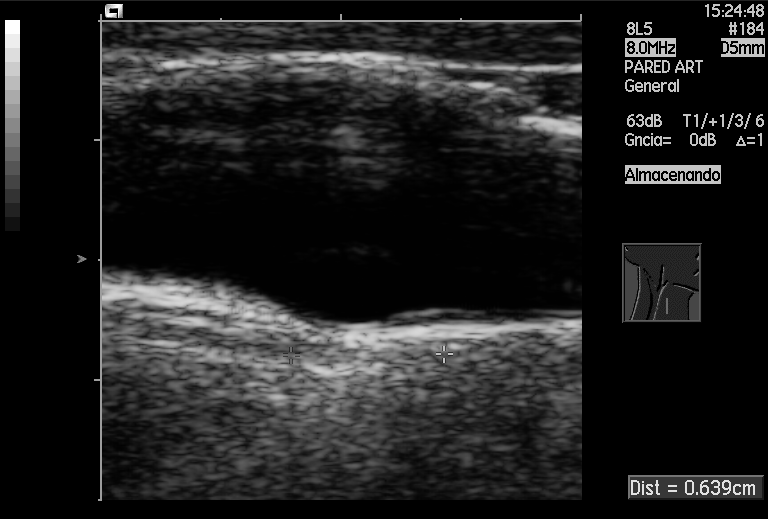
Which standard ultrasound plane is shown: fetal abdomen, fetal brain, fetal femur, fetal thorax, maternal cervix, or other? If it's fetal brain and one of the three standard brain planes (trans-thalamic, trans-cerebellum, trans-ventricular), name which.

Other